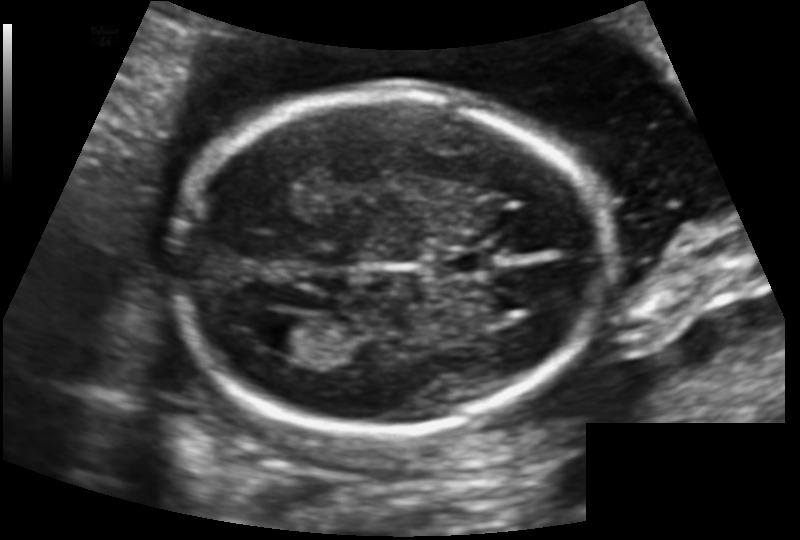
Estimate the fetal head circumference from this 2D ultrasound. Image width: 103.5 mm.

Head circumference: 165.0 mm.